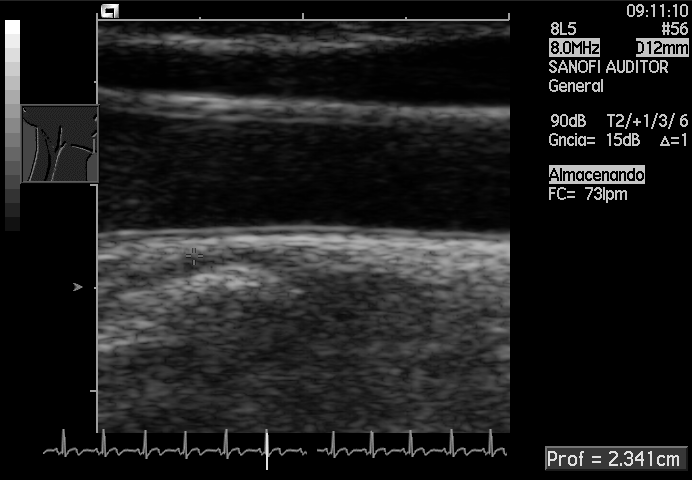
Classify this ultrasound image as one of these — fetal abdomen, fetal brain, fetal femur, fetal thorax, maternal cervix, or other. If it's fetal brain and one of the three standard brain planes (trans-thalamic, trans-cerebellum, trans-ventricular), name which.

Other